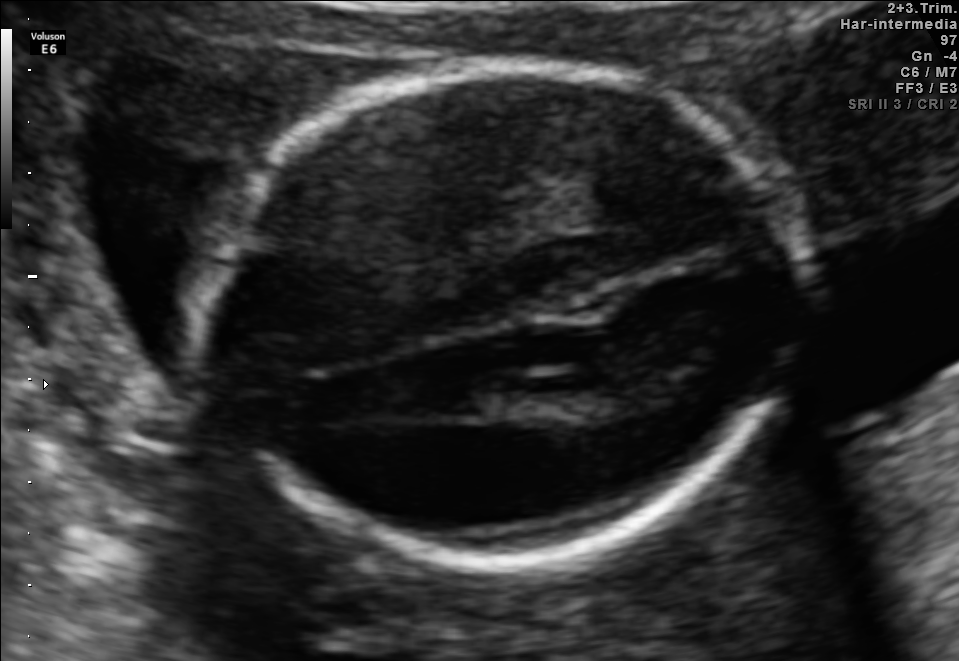
Fetal brain, trans-thalamic plane. Give [x1,y1,x2,y2] bounding boxes for each visible structure among: fetal head, CSP, LV.

Head: [207,61,794,568]